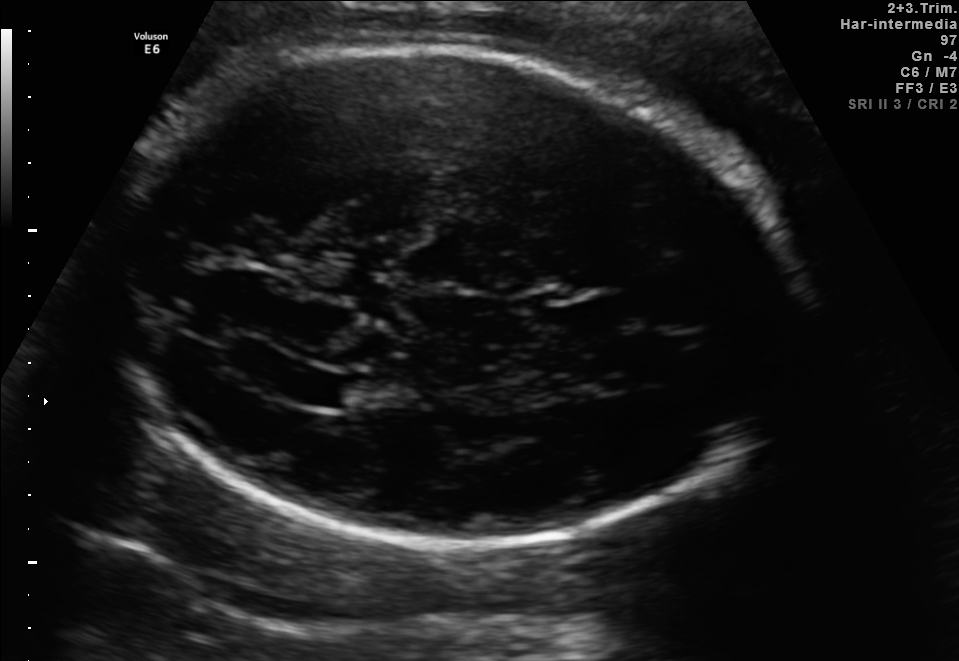
Fetal brain, trans-ventricular plane. Give [x1,y1,x2,y2] bounding boxes for each visible structure among: fetal head, CSP, LV.

Head: [99,37,808,562]
Lateral ventricle: [285,364,352,410]